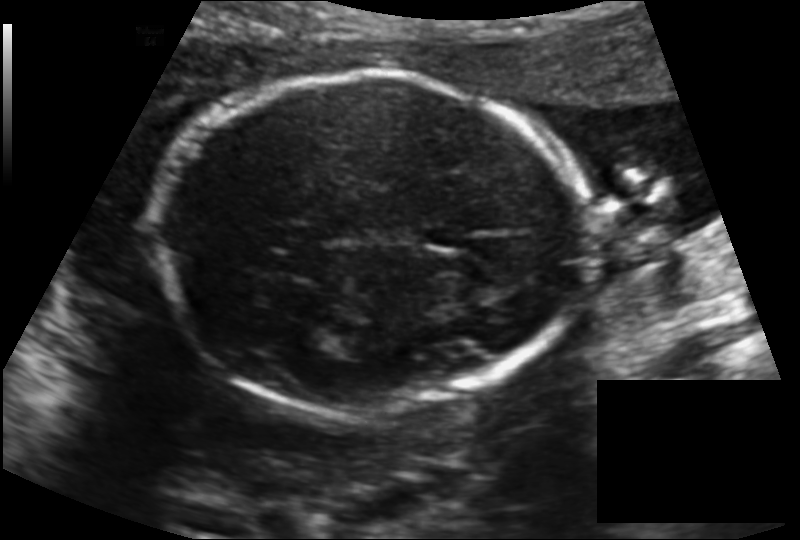
Fetal head ultrasound. Image width: 116.2 mm. Locate the cavum septum pellucidum.

CSP: [422,222,469,251]